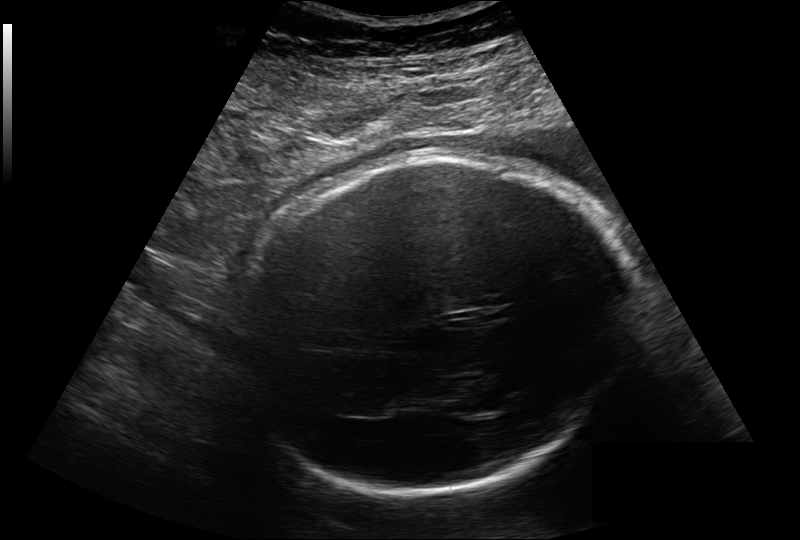
Fetal head ultrasound. Image width: 211.0 mm. Locate the fetal head and, if visible, the cavum septum pellucidum (CSP) and lateral ventricle (LV). Give bounding boxes as [x1,y1,x2,y2].

Head: [236,154,631,493]